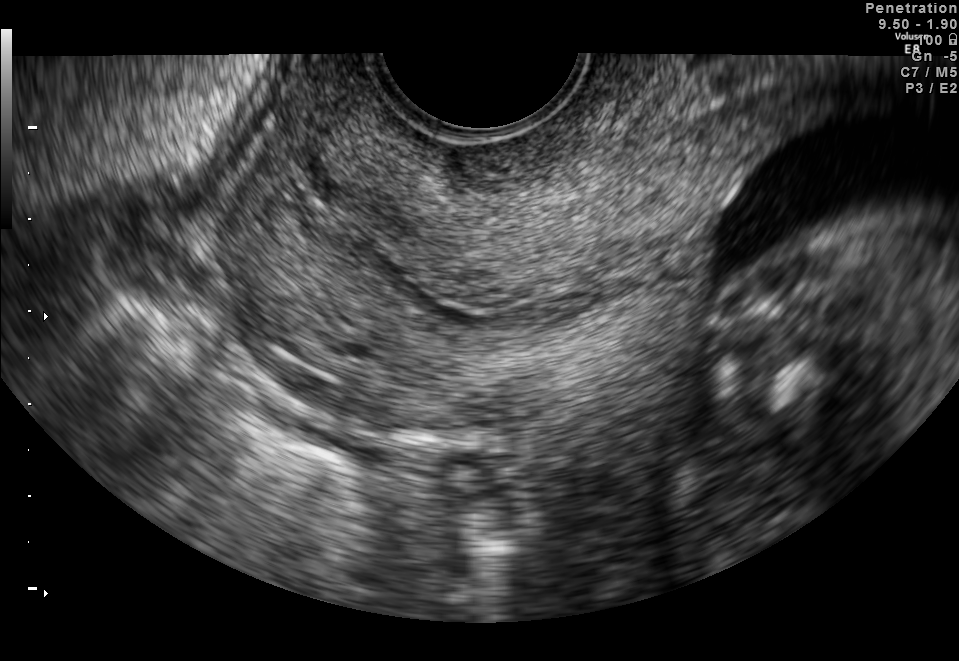
Identify the standard plane in this ultrasound image: fetal abdomen, fetal brain, fetal femur, fetal thorax, maternal cervix, or other. If it's fetal brain and one of the three standard brain planes (trans-thalamic, trans-cerebellum, trans-ventricular), name which.

Maternal cervix